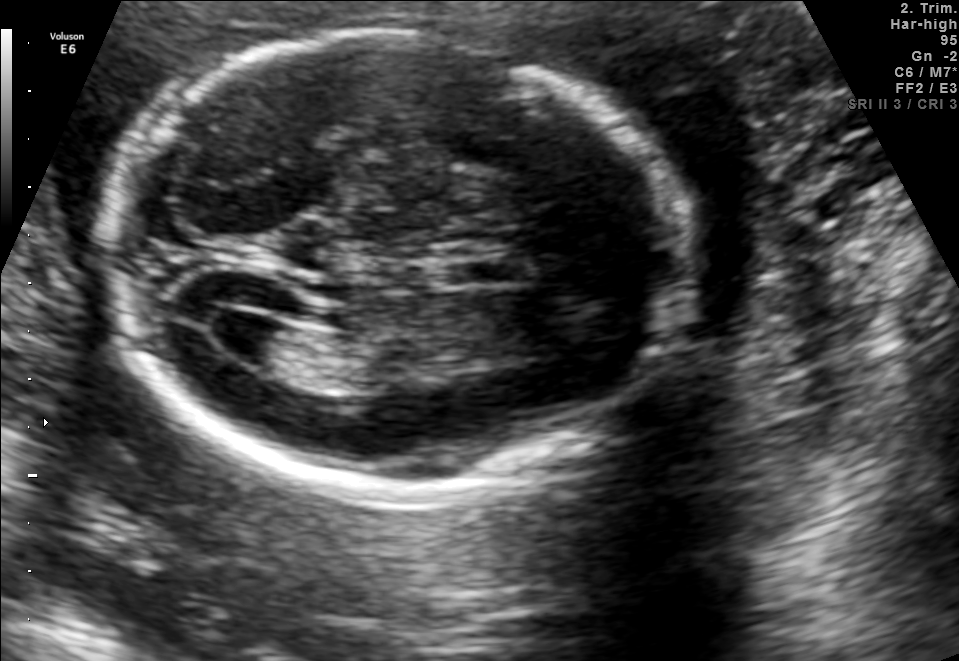
In this fetal brain, trans-ventricular plane, give the bounding box of the fetal head.

[92,28,701,503]